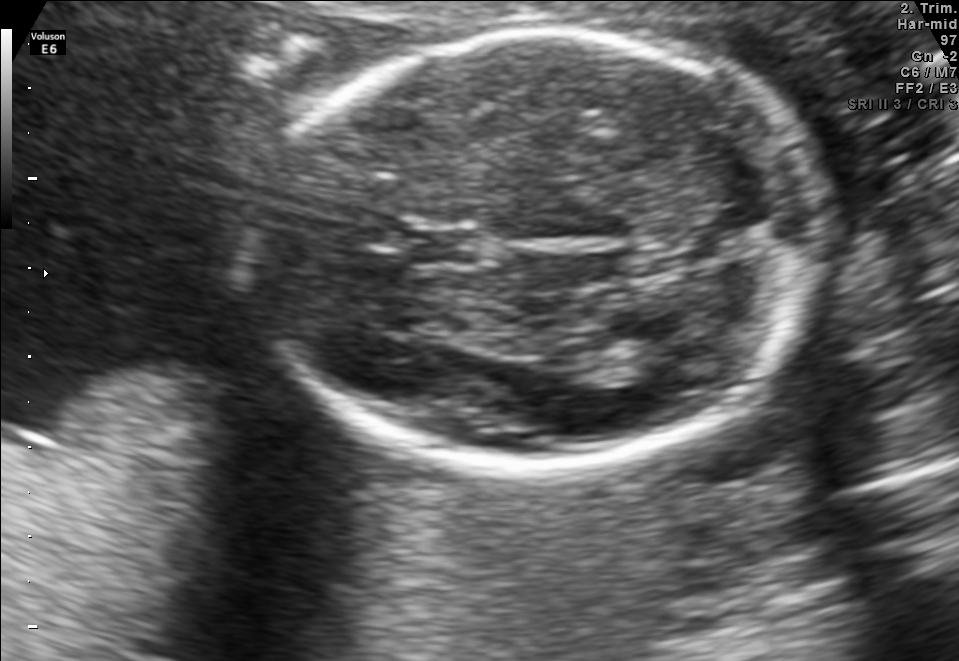
Fetal brain, trans-thalamic plane. Locate the cavum septum pellucidum.

CSP: [414,230,475,262]